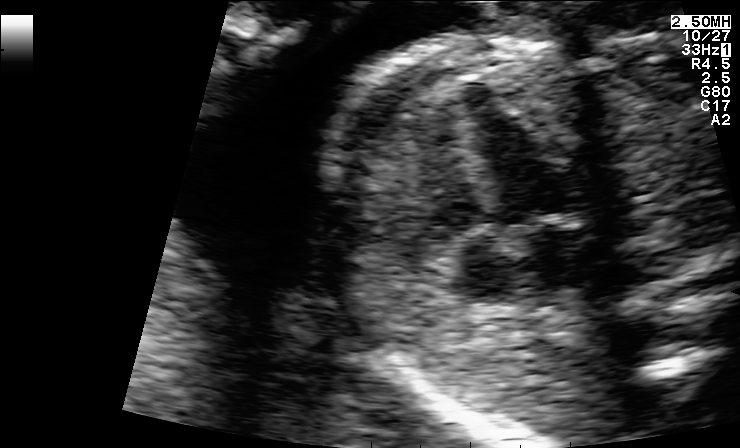
Classify this ultrasound image as one of these — fetal abdomen, fetal brain, fetal femur, fetal thorax, maternal cervix, or other. If it's fetal brain and one of the three standard brain planes (trans-thalamic, trans-cerebellum, trans-ventricular), name which.

Fetal thorax